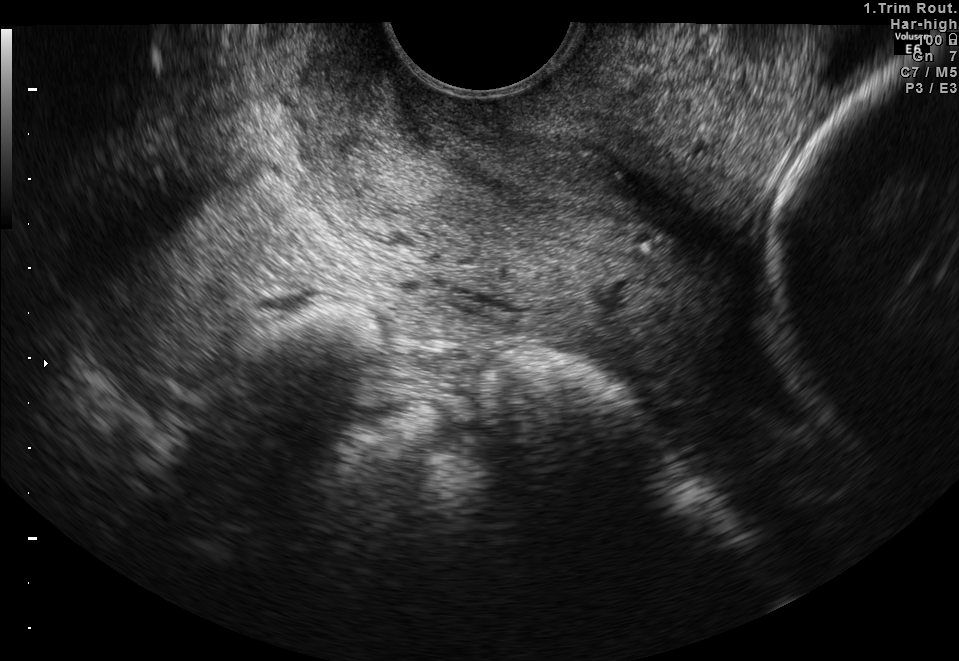
This is a 2D ultrasound frame. Does it show fetal abdomen, fetal brain, fetal femur, fetal thorax, maternal cervix, or other? If it's fetal brain and one of the three standard brain planes (trans-thalamic, trans-cerebellum, trans-ventricular), name which.

Maternal cervix